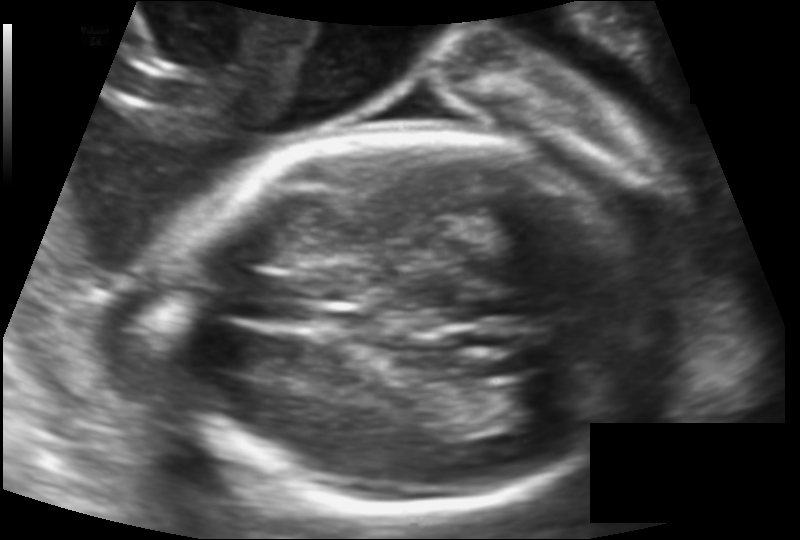
What is the fetal head circumference? Image width is 106.2 mm.

177.5 mm